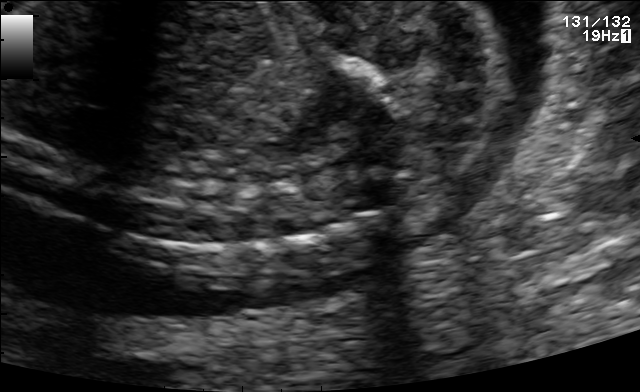
Which standard ultrasound plane is shown: fetal abdomen, fetal brain, fetal femur, fetal thorax, maternal cervix, or other? If it's fetal brain and one of the three standard brain planes (trans-thalamic, trans-cerebellum, trans-ventricular), name which.

Other